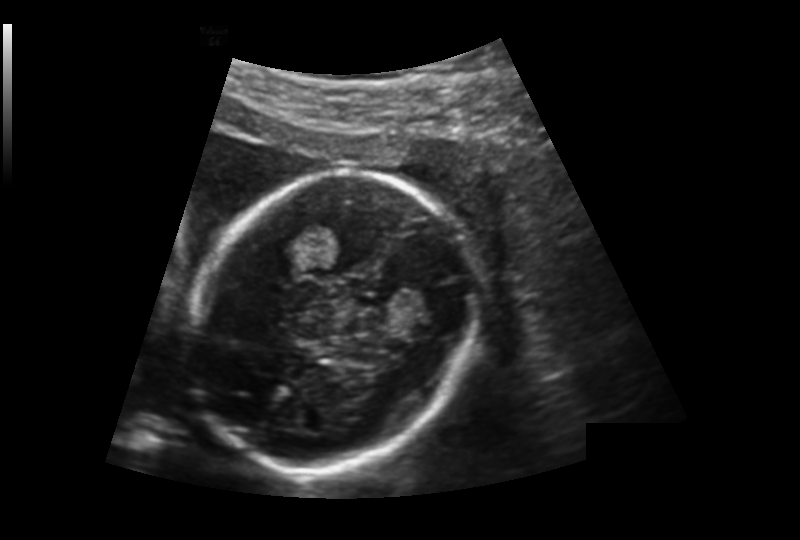
Fetal head ultrasound. Image width: 140.4 mm. Where is the fetal head?

Head bounding box: [196,172,474,473]